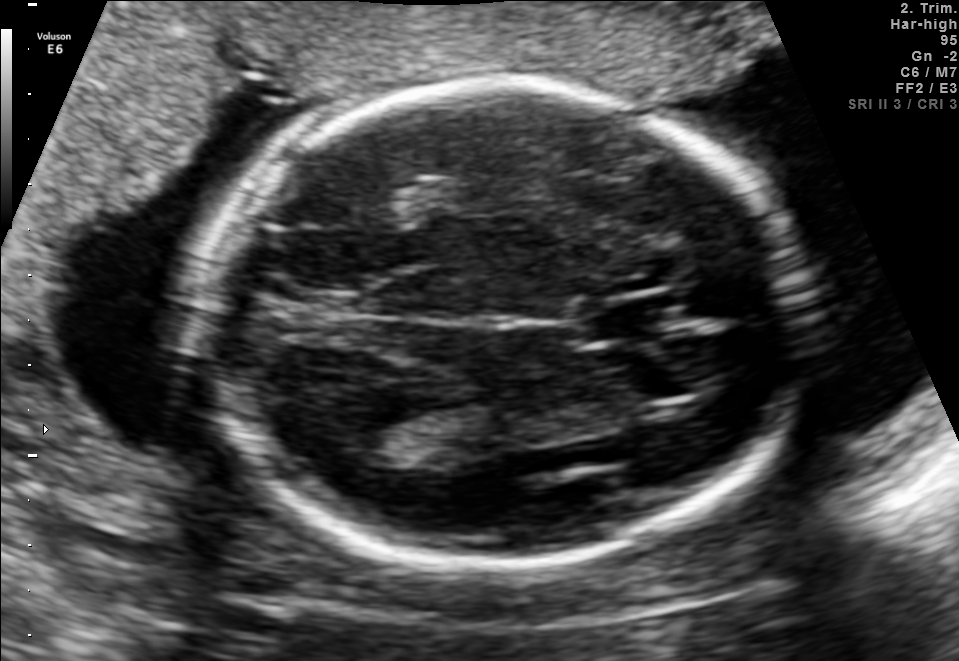
In this fetal brain, trans-thalamic plane, give bounding boxes for the head outline, cavum septum pellucidum (CSP), and lateral ventricle (LV), where visible.

Head: [200,83,789,560]
CSP: [583,291,675,344]
Lateral ventricle: [319,410,442,473]